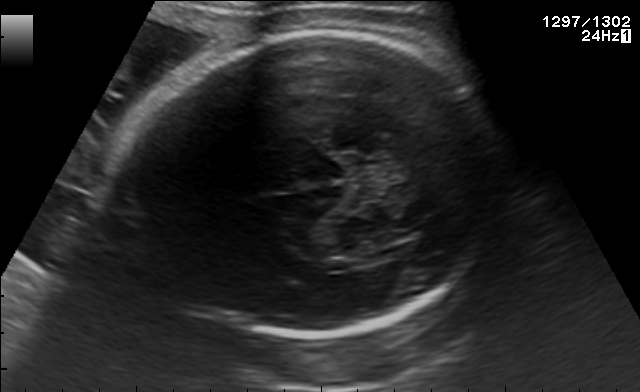
In this fetal brain, trans-thalamic plane, give the bounding box of the fetal head.

[113,31,501,340]